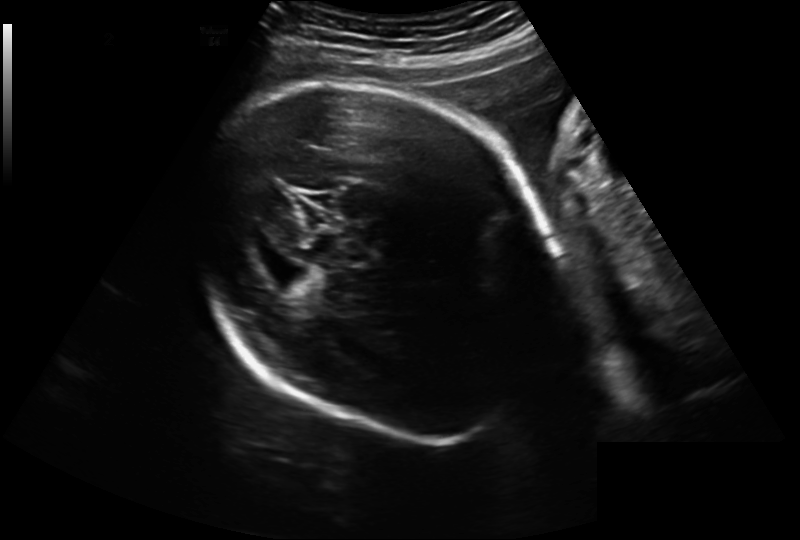
Fetal head ultrasound. Image width: 192.7 mm. Locate the fetal head.

Head: [196,78,559,445]